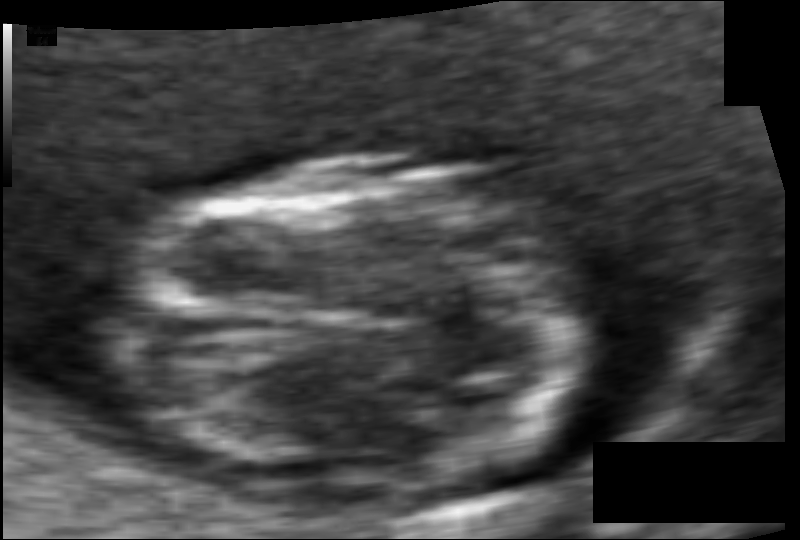
In this fetal head ultrasound, give bounding boxes for the head outline, cavum septum pellucidum (CSP), and lateral ventricle (LV), where visible. Image width: 39.5 mm.

Head: [112,164,601,495]